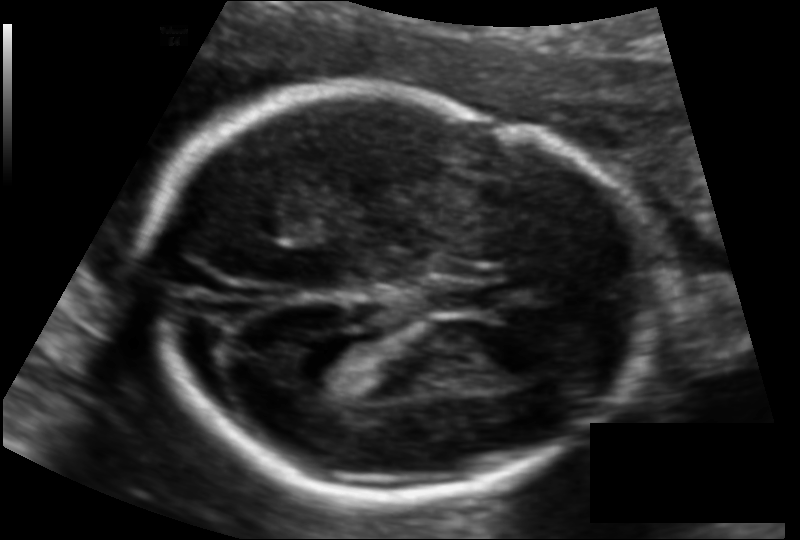
Measure the fetal head circumference shown in this ultrasound image. Image width: 93.9 mm.

Head circumference: 178.0 mm.